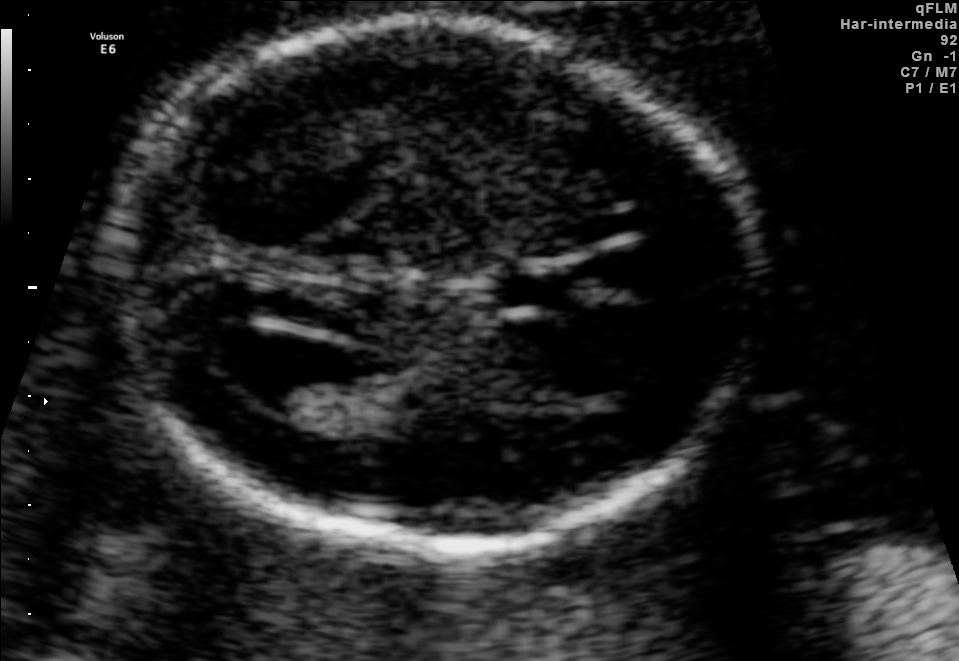
In this fetal brain, trans-ventricular plane, give bounding boxes for the head outline, cavum septum pellucidum (CSP), and lateral ventricle (LV), where visible.

Head: [91,9,778,566]
CSP: [482,272,588,312]
Lateral ventricle: [203,313,342,422]